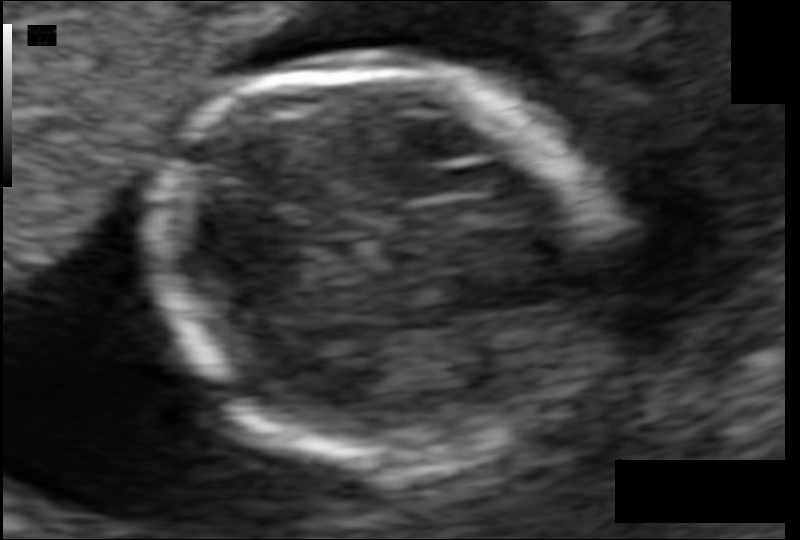
Fetal head ultrasound. Image width: 58.1 mm. Where is the fetal head?

Head bounding box: [152,66,606,451]